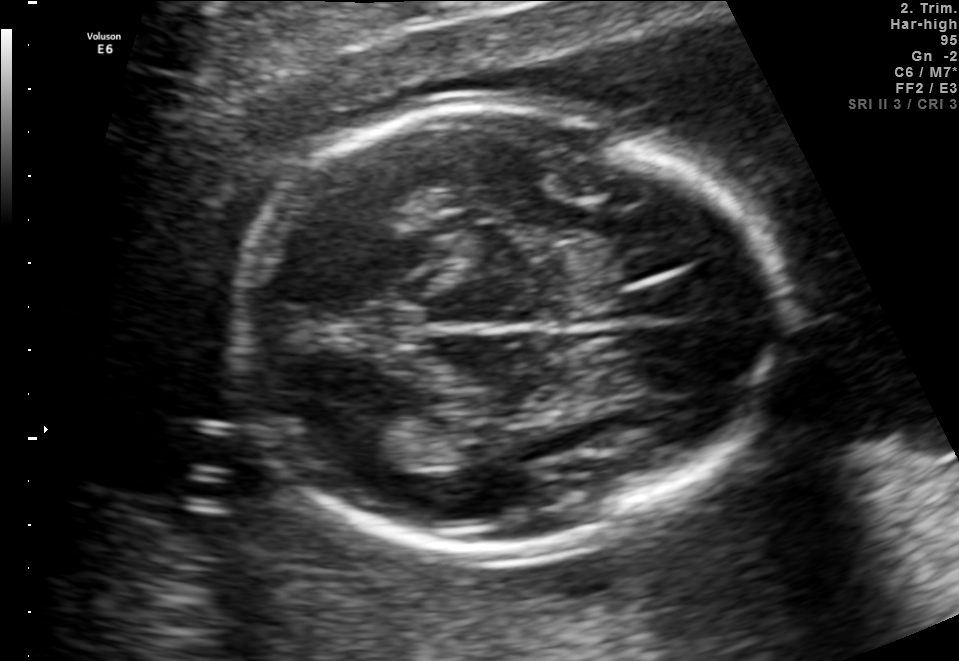
Fetal brain, trans-thalamic plane. Locate the lateral ventricle.

Lateral ventricle: [334,417,422,471]